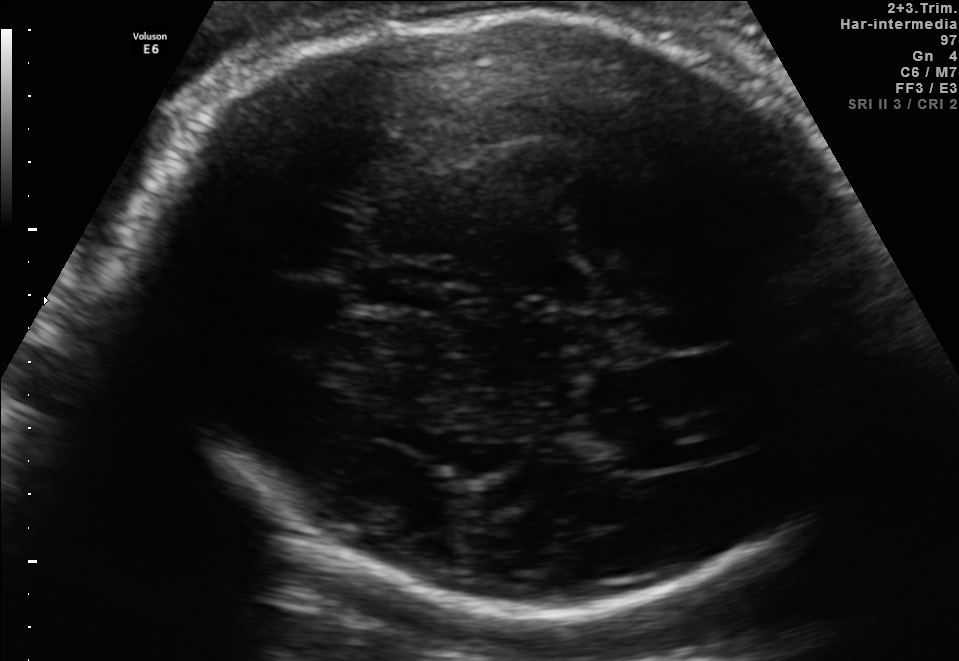
In this fetal brain, trans-thalamic plane, give bounding boxes for the head outline, cavum septum pellucidum (CSP), and lateral ventricle (LV), where visible.

Head: [137,10,862,615]
CSP: [352,264,443,308]
Lateral ventricle: [593,421,711,476]